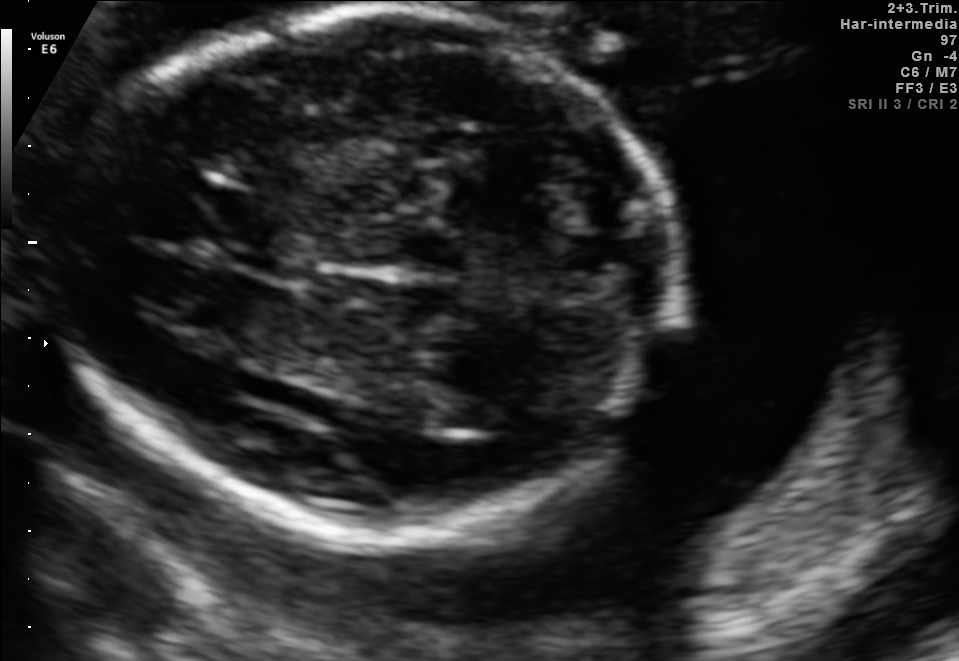
Fetal brain, trans-thalamic plane. Locate the fetal head.

Head: [41,11,704,520]